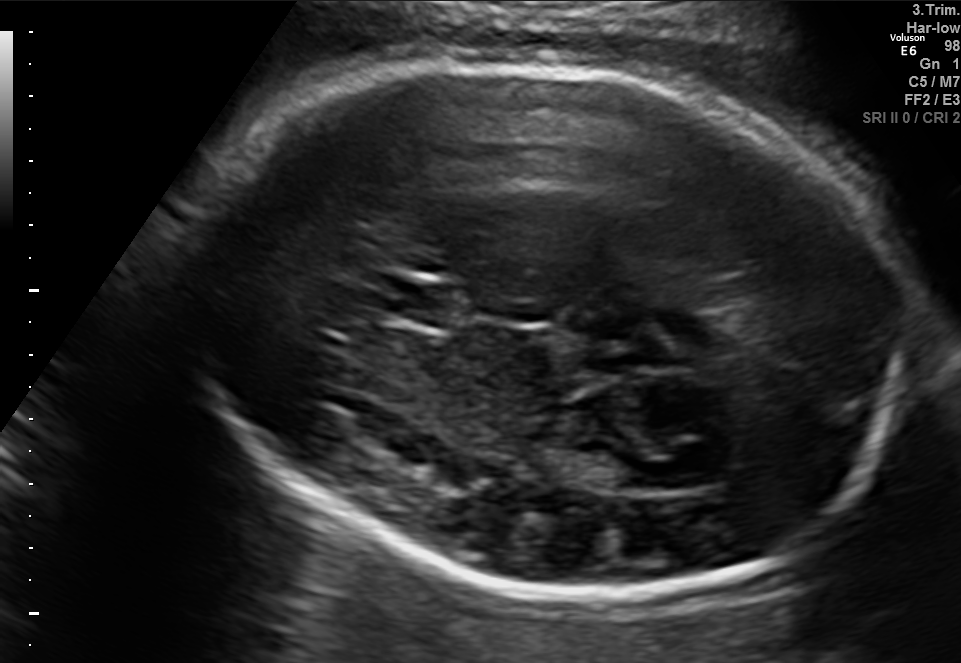
In this fetal brain, trans-thalamic plane, give the bounding box of the lateral ventricle.

[562,449,652,491]